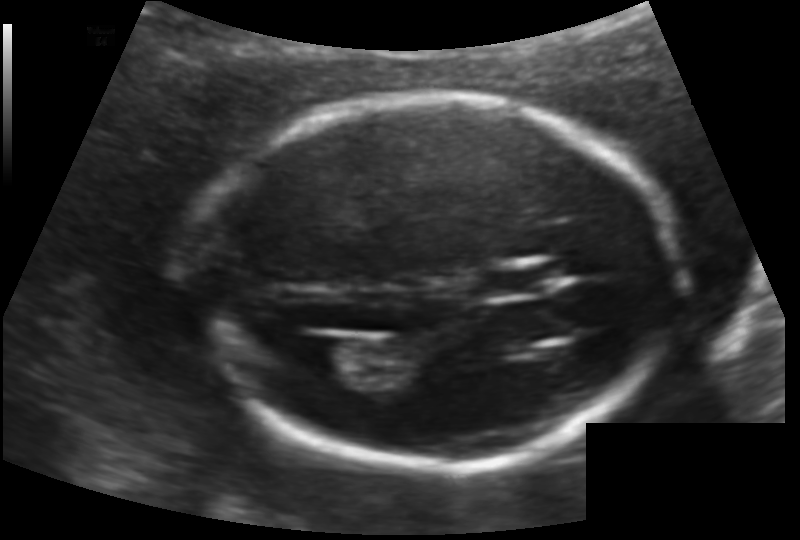
What is the fetal head circumference? Image width is 99.5 mm.

169.8 mm